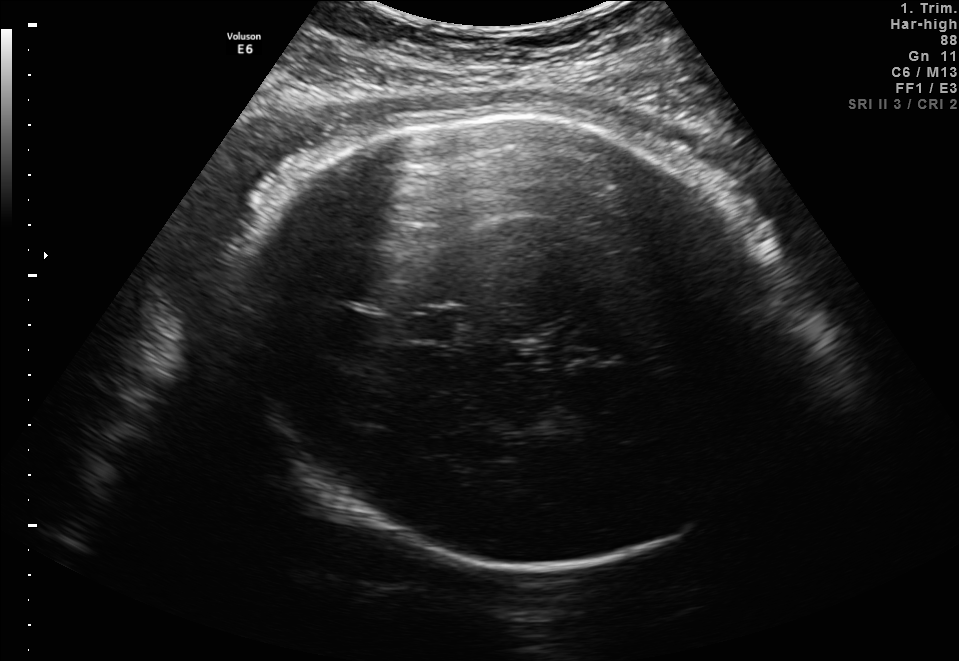
Fetal brain, trans-thalamic plane. Locate the fetal head and, if visible, the cavum septum pellucidum (CSP) and lateral ventricle (LV). Give bounding boxes as [x1,y1,x2,y2].

Head: [236,118,785,565]
CSP: [402,308,460,339]